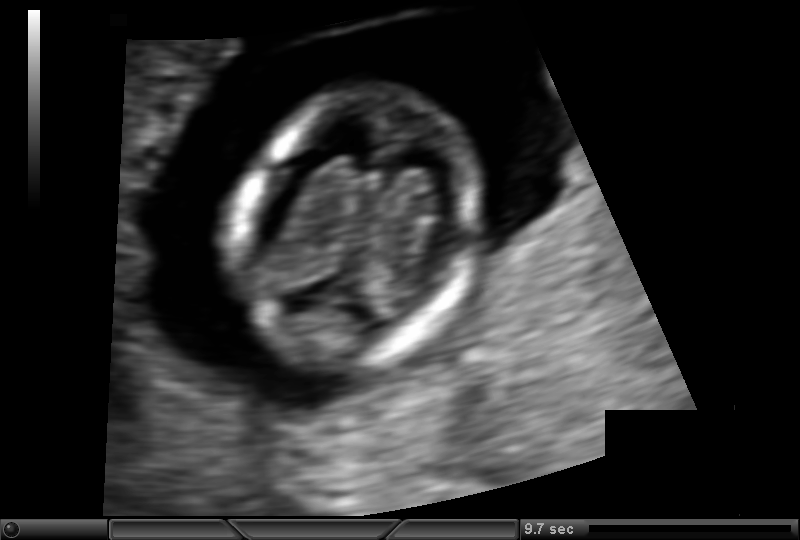
In this fetal head ultrasound, give bounding boxes for the head outline, cavum septum pellucidum (CSP), and lateral ventricle (LV), where visible. Image width: 73.8 mm.

Head: [229,84,489,376]